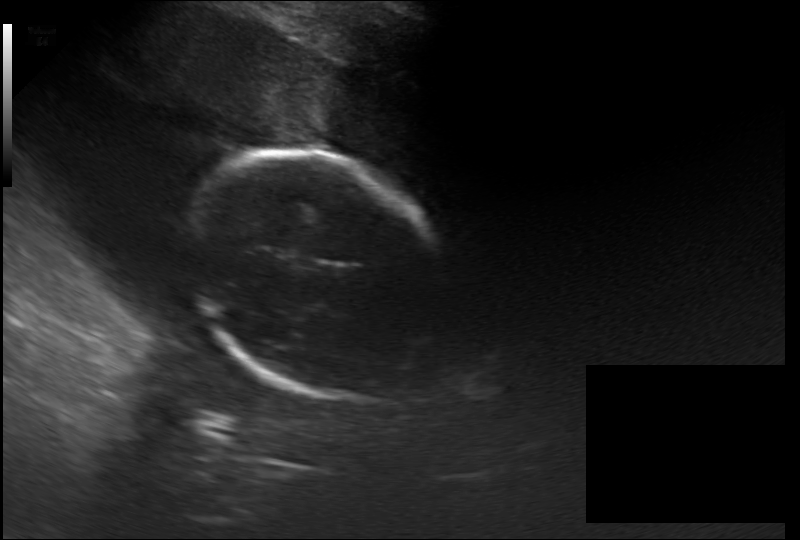
Fetal head ultrasound. Image width: 211.0 mm. Locate the fetal head and, if visible, the cavum septum pellucidum (CSP) and lateral ventricle (LV). Give bounding boxes as [x1,y1,x2,y2].

Head: [184,153,455,400]